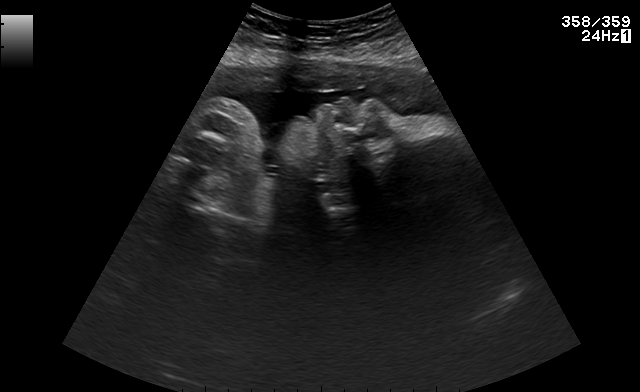
This is a 2D ultrasound frame. Does it show fetal abdomen, fetal brain, fetal femur, fetal thorax, maternal cervix, or other? If it's fetal brain and one of the three standard brain planes (trans-thalamic, trans-cerebellum, trans-ventricular), name which.

Other